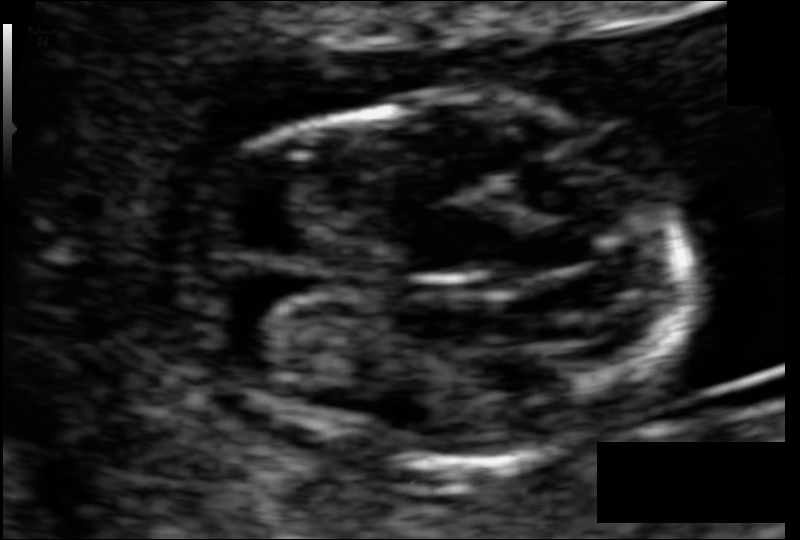
In this fetal head ultrasound, give the bounding box of the fetal head. Image width: 41.8 mm.

[180,100,697,463]